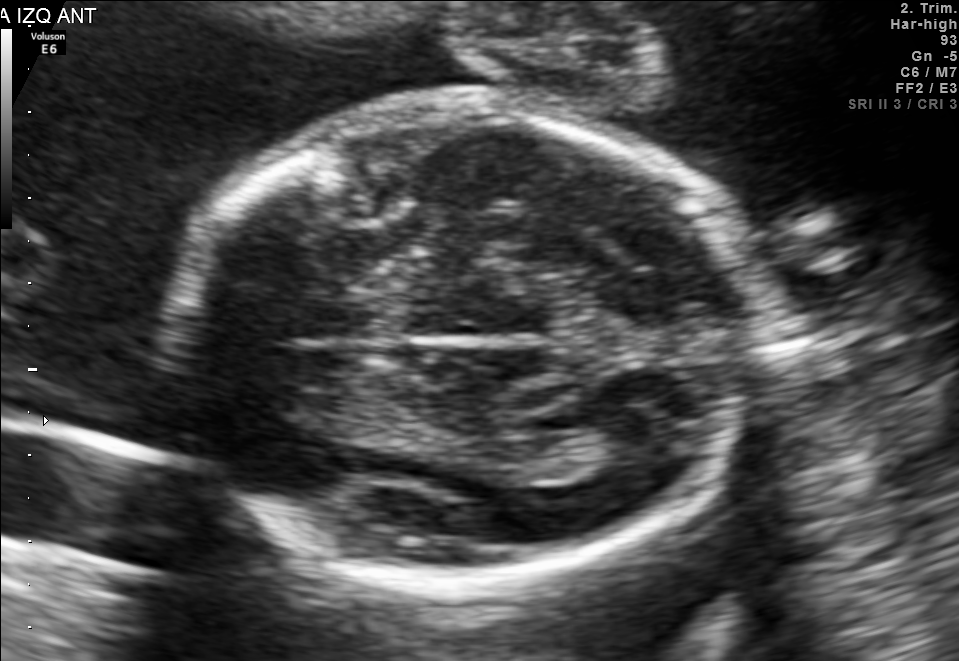
Fetal brain, trans-thalamic plane. Locate the fetal head and, if visible, the cavum septum pellucidum (CSP) and lateral ventricle (LV). Give bounding boxes as [x1,y1,x2,y2].

Head: [177,103,750,584]
Lateral ventricle: [559,422,657,480]